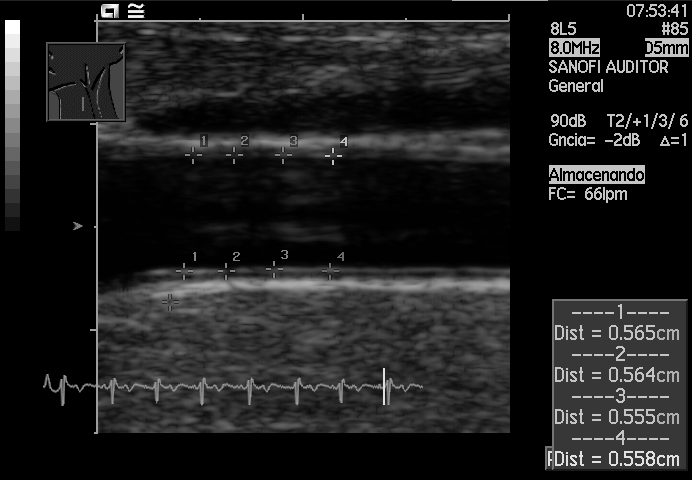
This is a 2D ultrasound frame. Does it show fetal abdomen, fetal brain, fetal femur, fetal thorax, maternal cervix, or other? If it's fetal brain and one of the three standard brain planes (trans-thalamic, trans-cerebellum, trans-ventricular), name which.

Other